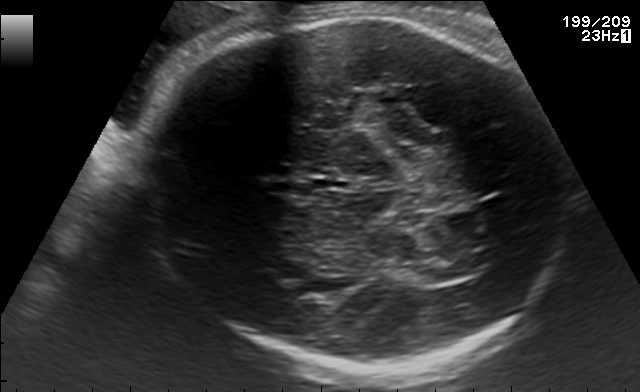
In this fetal brain, trans-thalamic plane, give the bounding box of the fetal head.

[146,14,565,372]